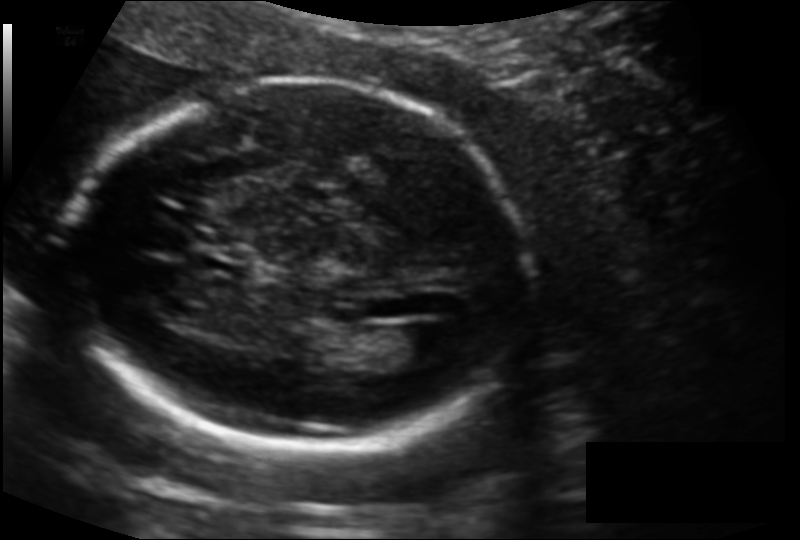
Fetal head ultrasound. Image width: 101.6 mm. Locate the lateral ventricle.

Lateral ventricle: [379,322,454,367]